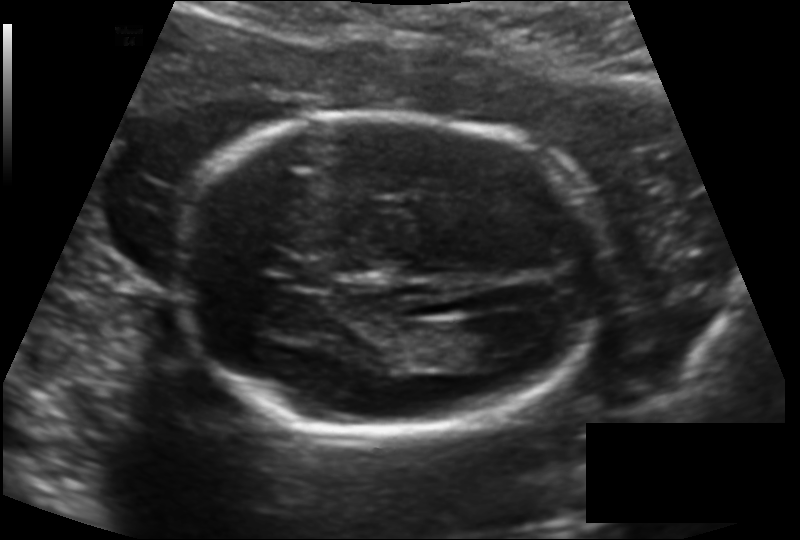
Fetal head ultrasound. Image width: 110.7 mm. Give [x1,y1,x2,y2] bounding boxes for each visible structure among: fetal head, CSP, LV.

Head: [175,115,605,431]
CSP: [289,261,330,288]
Lateral ventricle: [439,318,519,370]